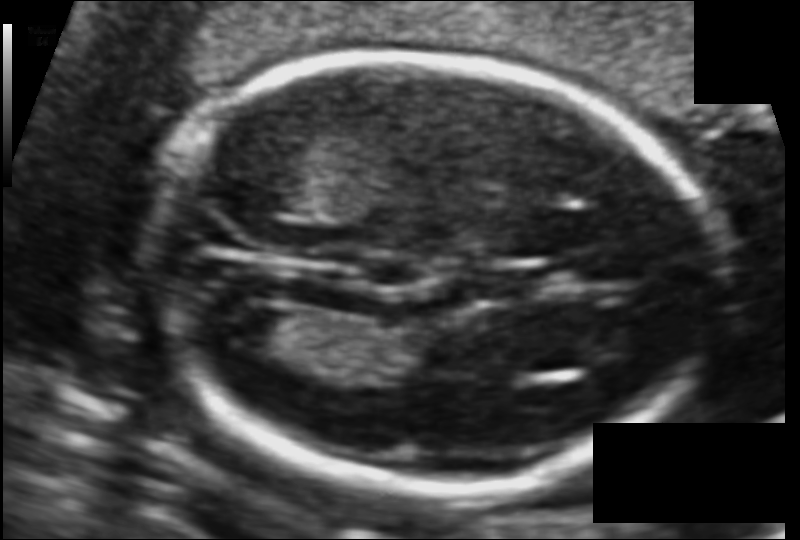
In this fetal head ultrasound, give bounding boxes for the head outline, cavum septum pellucidum (CSP), and lateral ventricle (LV), where visible. Image width: 75.8 mm.

Head: [150,52,715,488]
Lateral ventricle: [212,298,300,360]